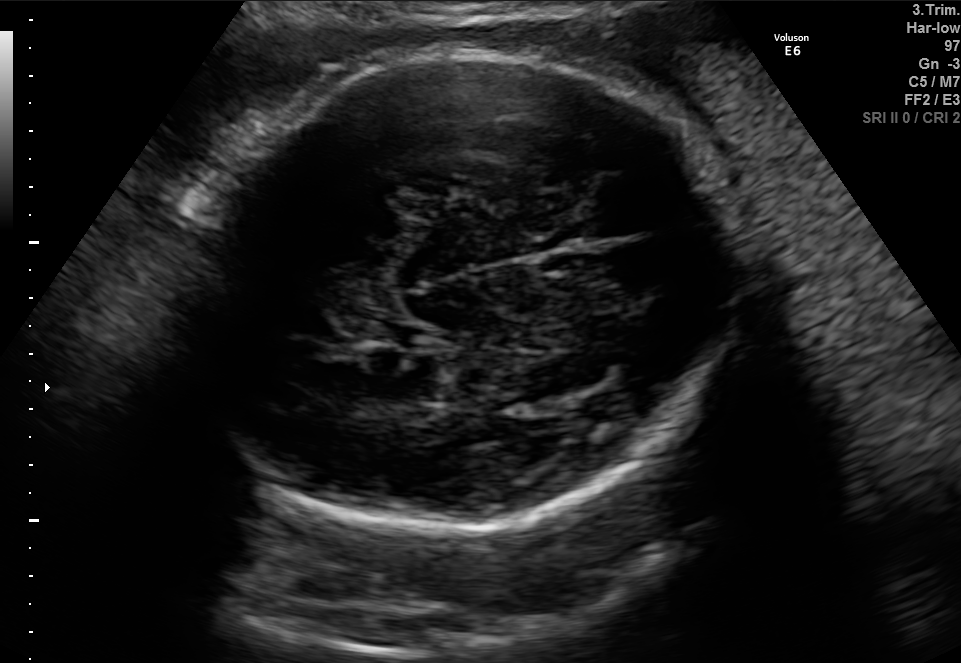
In this fetal brain, trans-thalamic plane, give bounding boxes for the head outline, cavum septum pellucidum (CSP), and lateral ventricle (LV), where visible.

Head: [187,55,738,534]